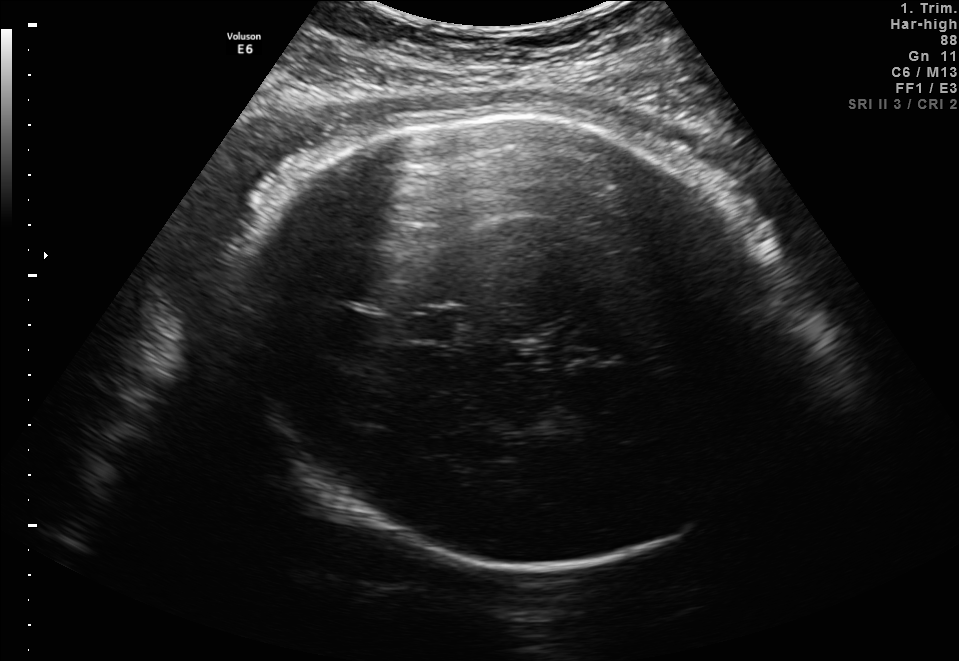
Fetal brain, trans-thalamic plane. Locate the cavum septum pellucidum.

CSP: [402,308,460,339]